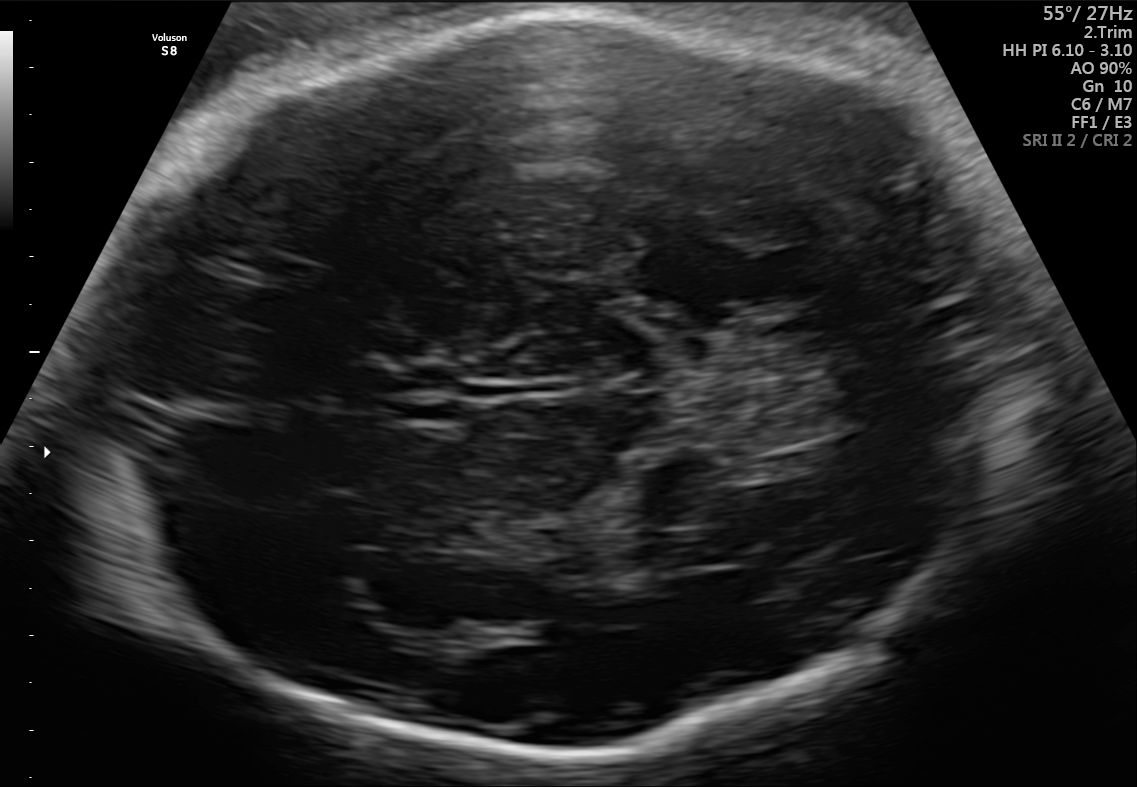
Fetal brain, trans-thalamic plane. Locate the fetal head and, if visible, the cavum septum pellucidum (CSP) and lateral ventricle (LV). Give bounding boxes as [x1,y1,x2,y2].

Head: [91,17,1005,758]